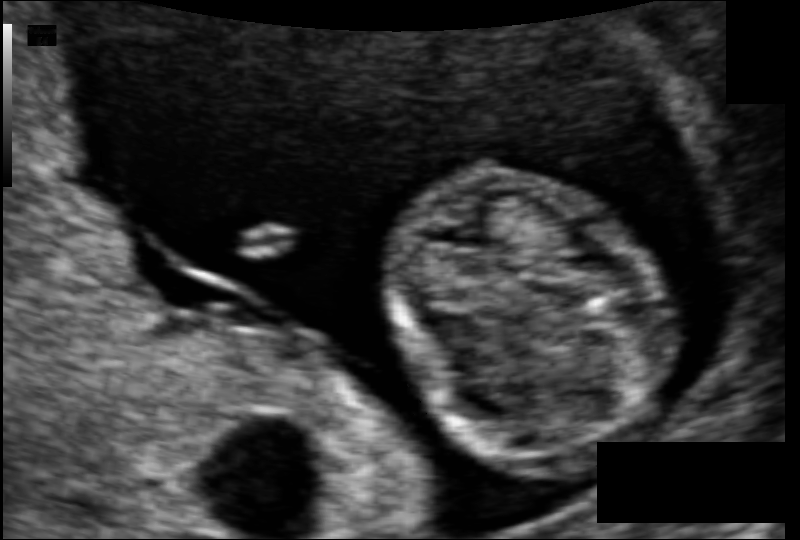
From this fetal ultrasound, estimate the head circumference (image width 59.6 mm).

Head circumference: 70.5 mm.